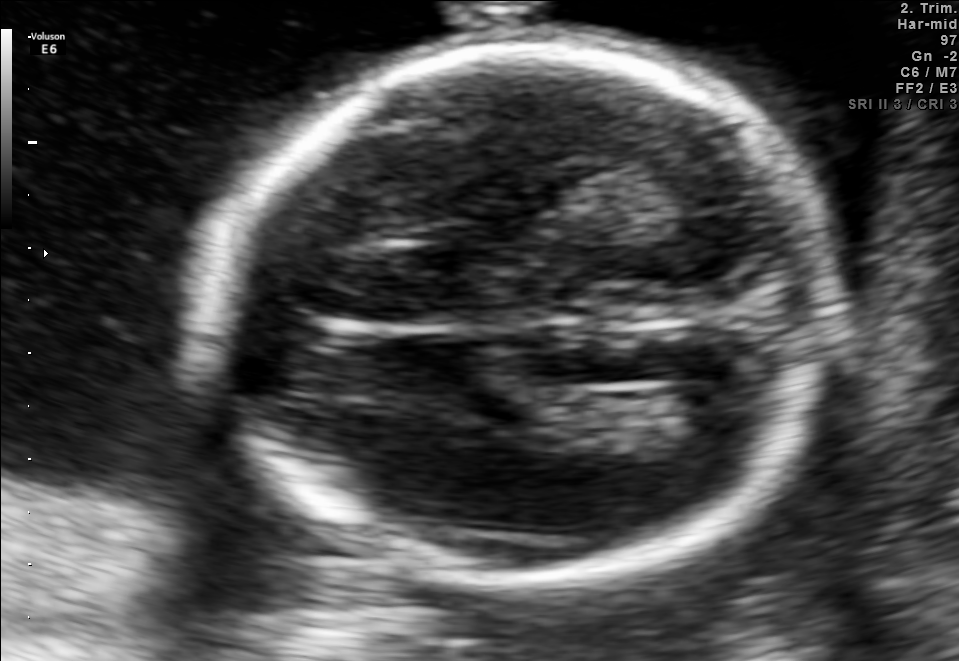
In this fetal brain, trans-ventricular plane, give bounding boxes for the head outline, cavum septum pellucidum (CSP), and lateral ventricle (LV), where visible.

Head: [218,39,841,590]